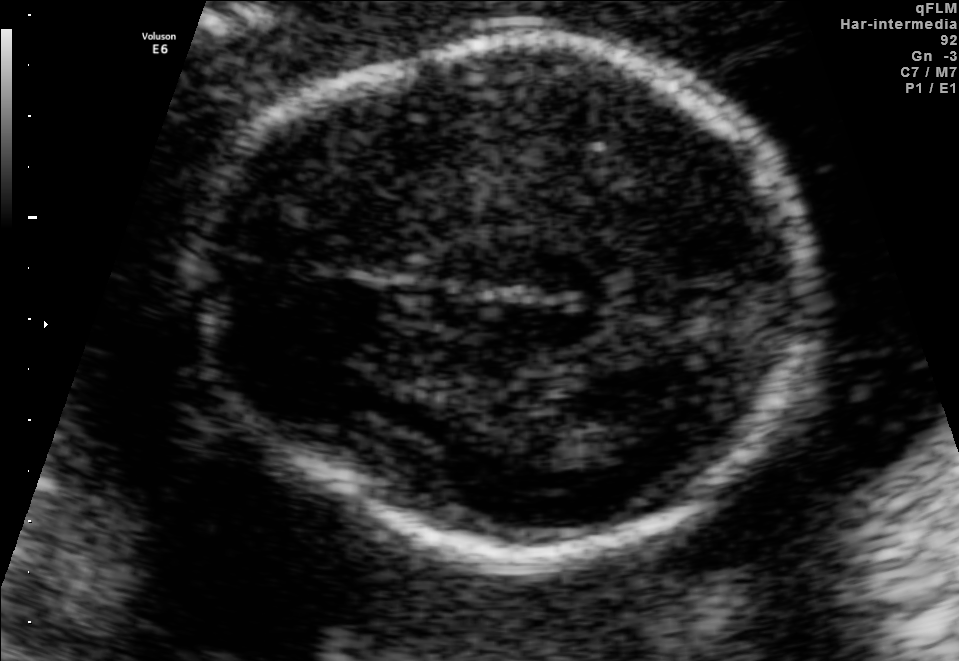
Identify the standard plane in this ultrasound image: fetal abdomen, fetal brain, fetal femur, fetal thorax, maternal cervix, or other. If it's fetal brain and one of the three standard brain planes (trans-thalamic, trans-cerebellum, trans-ventricular), name which.

Fetal brain (trans-thalamic plane)